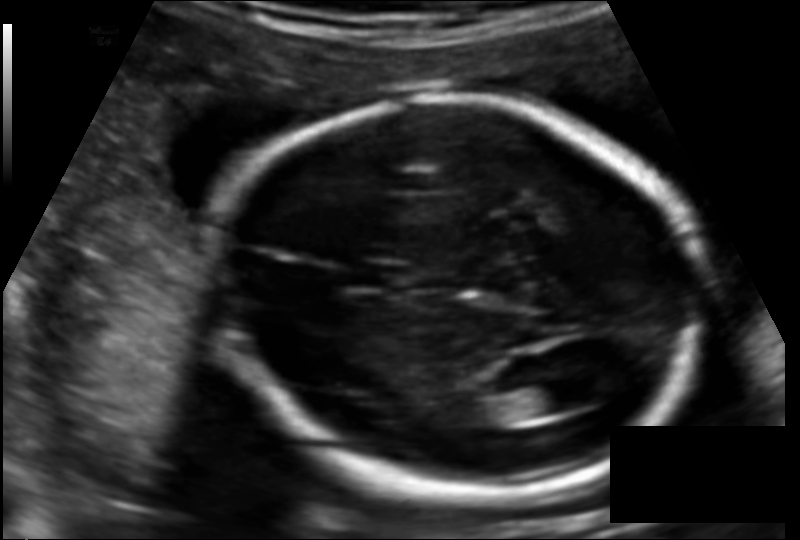
Fetal head ultrasound. Image width: 99.4 mm. Give [x1,y1,x2,y2] bounding boxes for each visible structure among: fetal head, CSP, LV.

Head: [214,97,705,495]
CSP: [344,260,403,290]
Lateral ventricle: [501,375,579,424]